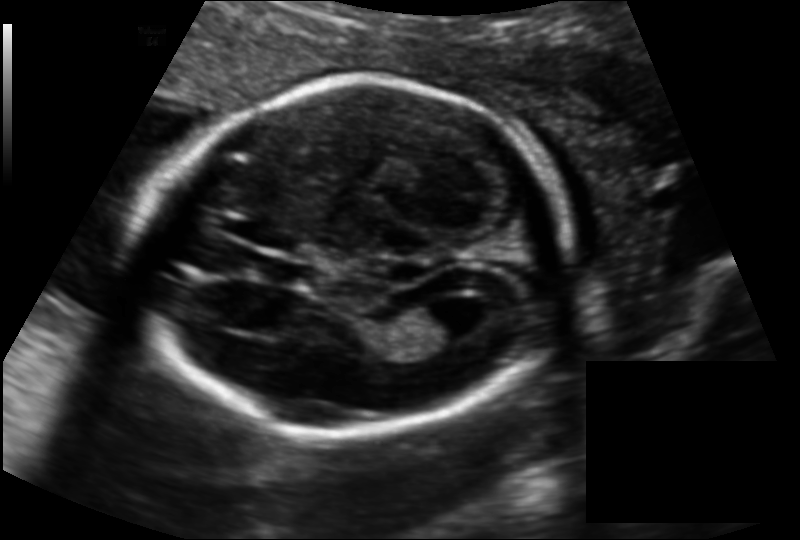
In this fetal head ultrasound, give the bounding box of the lateral ventricle. Image width: 107.9 mm.

[406,280,490,355]